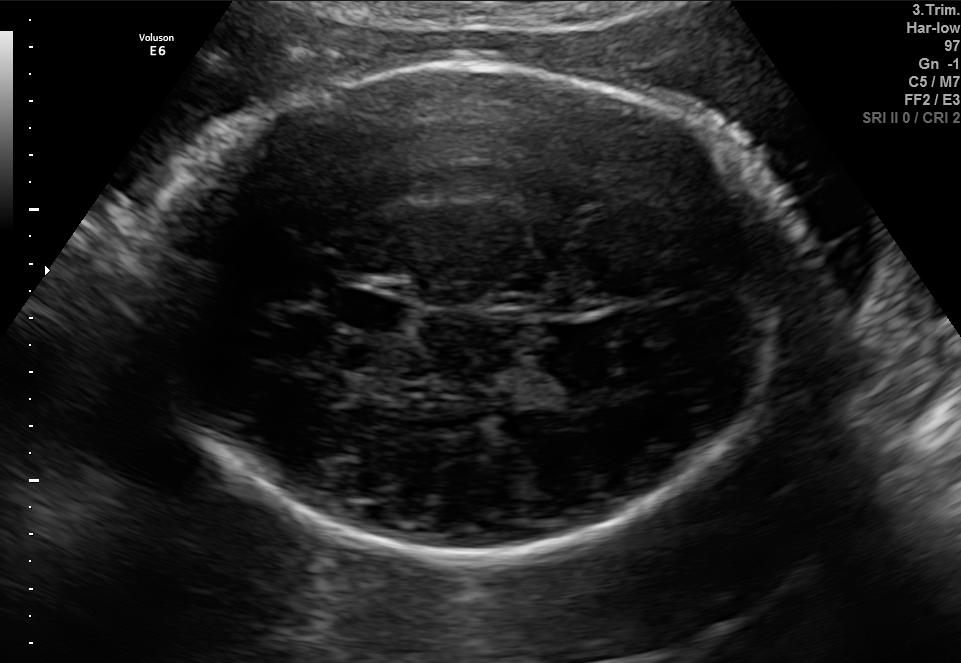
Fetal brain, trans-thalamic plane. Where is the cavum septum pellucidum?

CSP bounding box: [331,284,405,337]